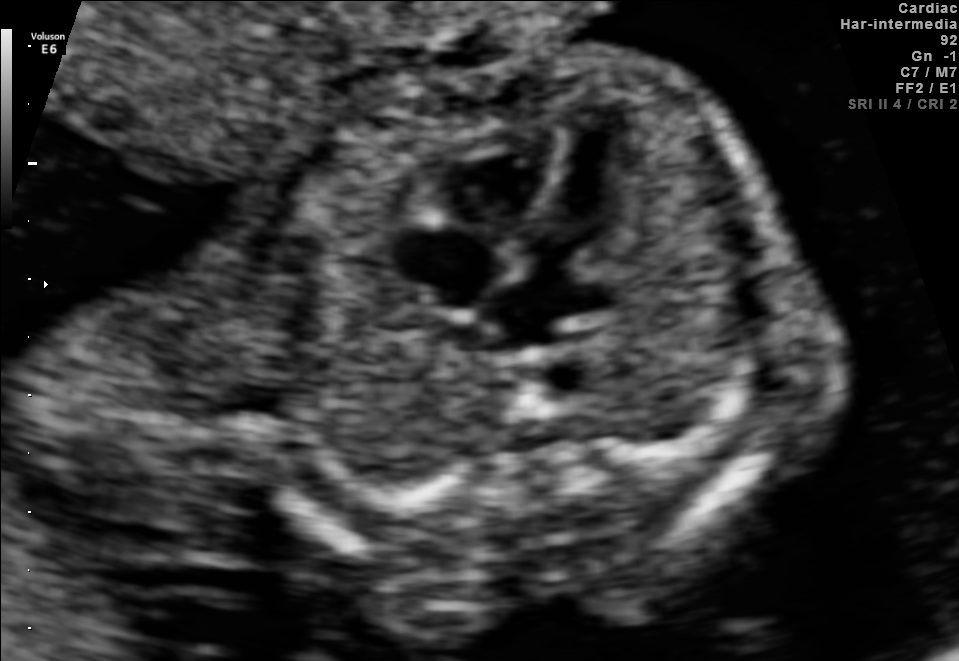
Classify this ultrasound image as one of these — fetal abdomen, fetal brain, fetal femur, fetal thorax, maternal cervix, or other. If it's fetal brain and one of the three standard brain planes (trans-thalamic, trans-cerebellum, trans-ventricular), name which.

Fetal thorax